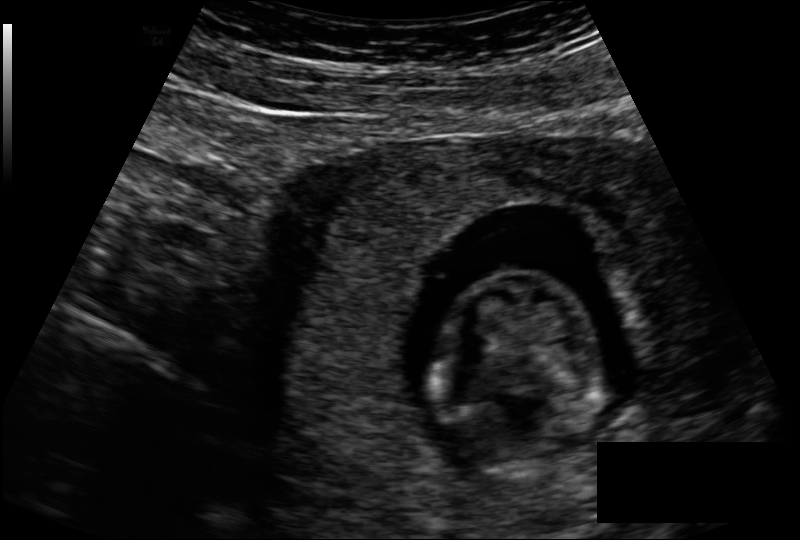
Estimate the fetal head circumference from this 2D ultrasound. Image width: 104.8 mm.

Head circumference: 77.6 mm.